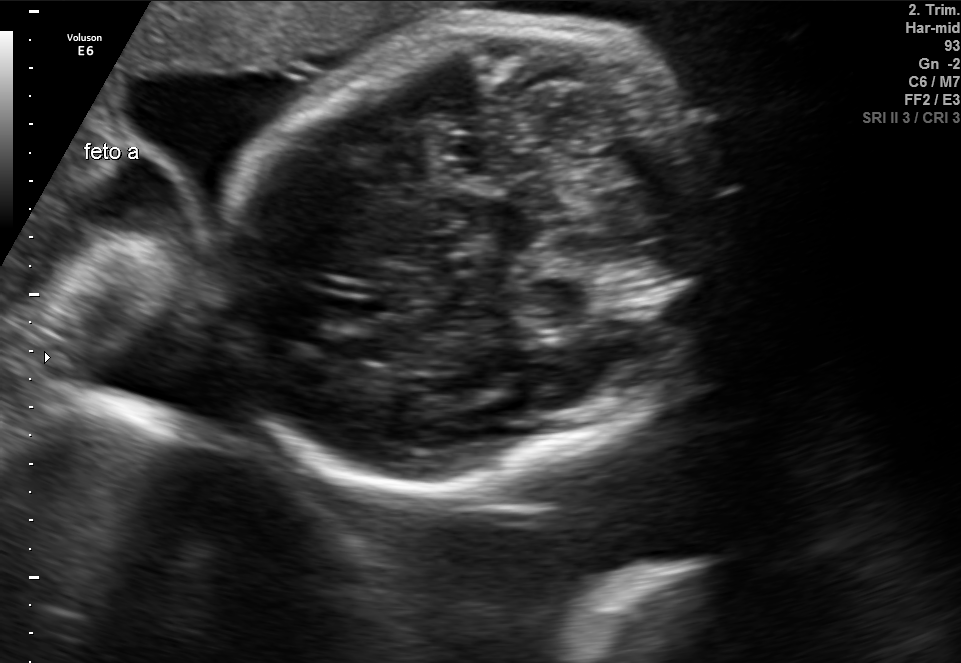
Classify this ultrasound image as one of these — fetal abdomen, fetal brain, fetal femur, fetal thorax, maternal cervix, or other. If it's fetal brain and one of the three standard brain planes (trans-thalamic, trans-cerebellum, trans-ventricular), name which.

Fetal brain